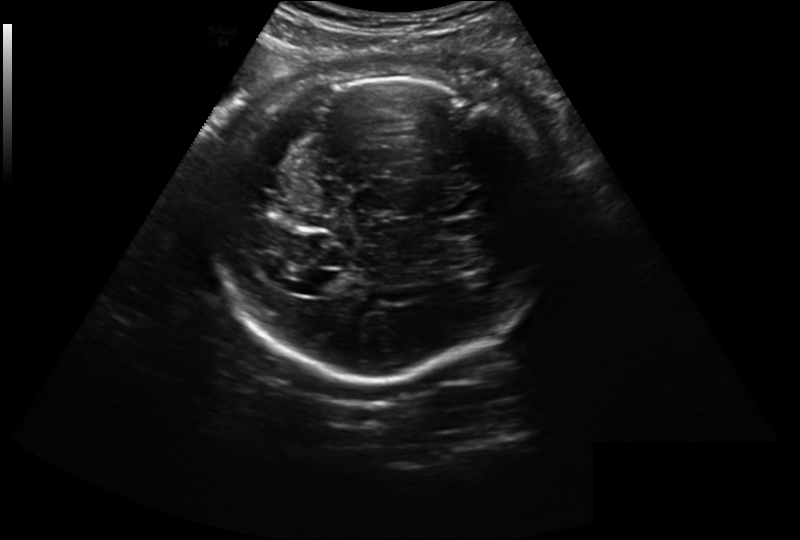
From this fetal ultrasound, estimate the head circumference (image width 208.4 mm).

Head circumference: 278.1 mm.